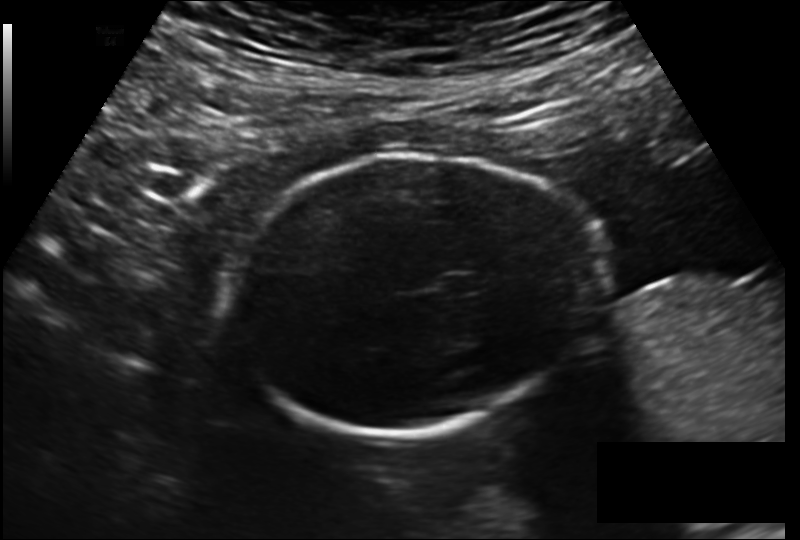
In this fetal head ultrasound, give bounding boxes for the head outline, cavum septum pellucidum (CSP), and lateral ventricle (LV), where visible. Image width: 142.1 mm.

Head: [237,151,596,438]
CSP: [441,272,478,295]